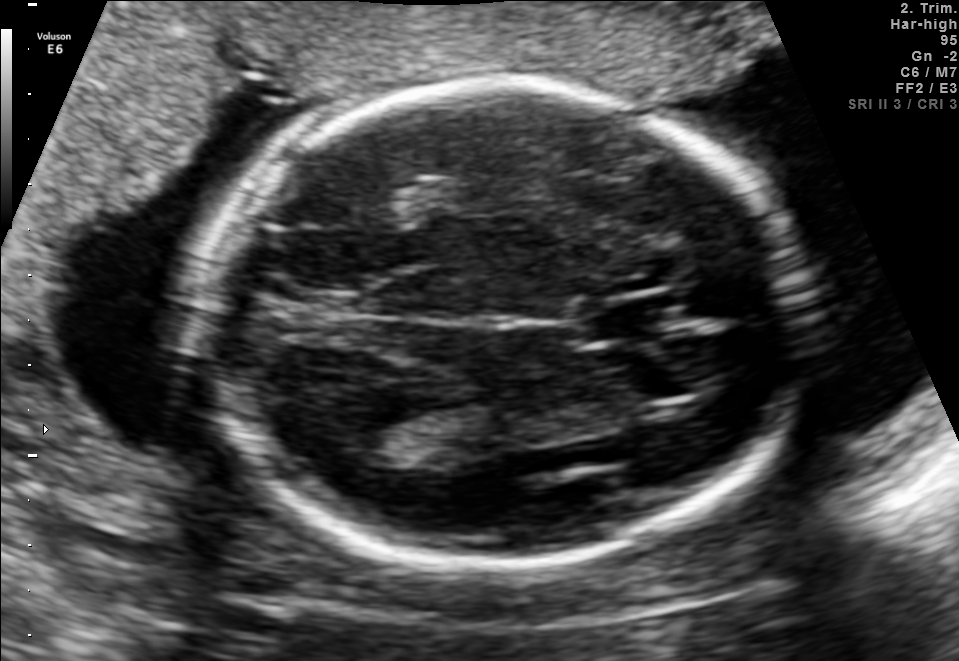
In this fetal brain, trans-thalamic plane, give the bounding box of the lateral ventricle.

[319,410,442,473]